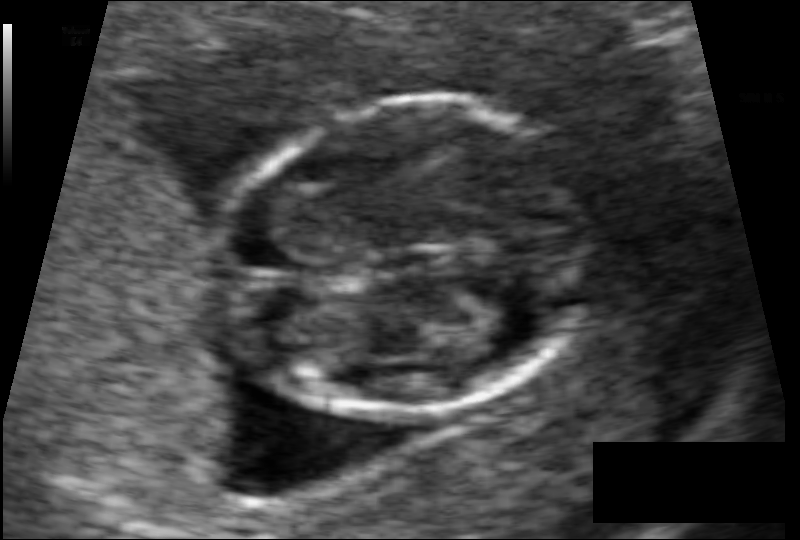
Fetal head ultrasound. Image width: 48.9 mm. Where is the fetal head?

Head bounding box: [213,104,596,418]